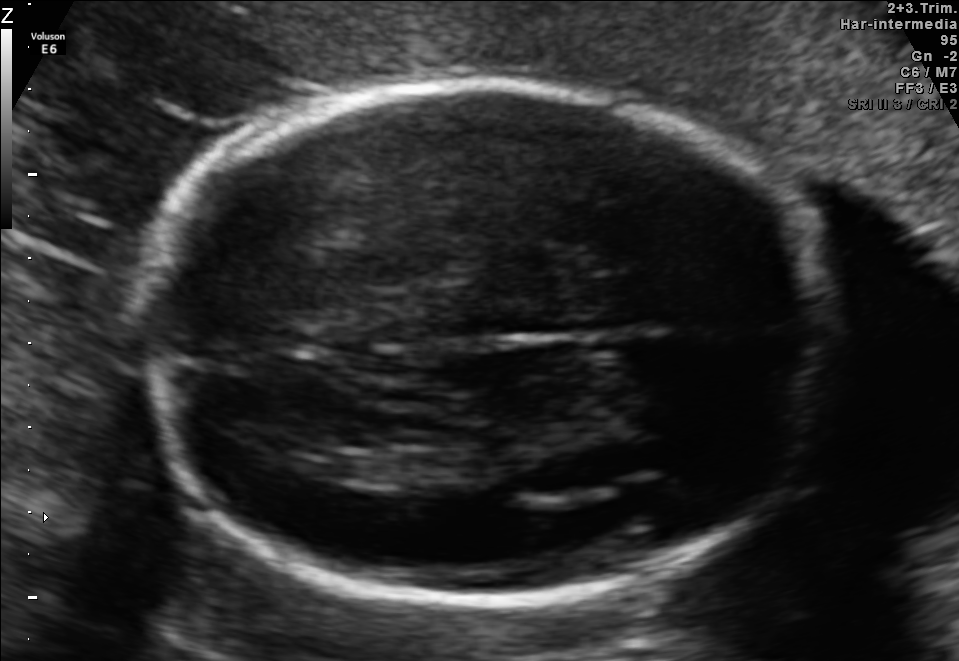
Fetal brain, trans-thalamic plane. Locate the fetal head.

Head: [139,77,828,600]